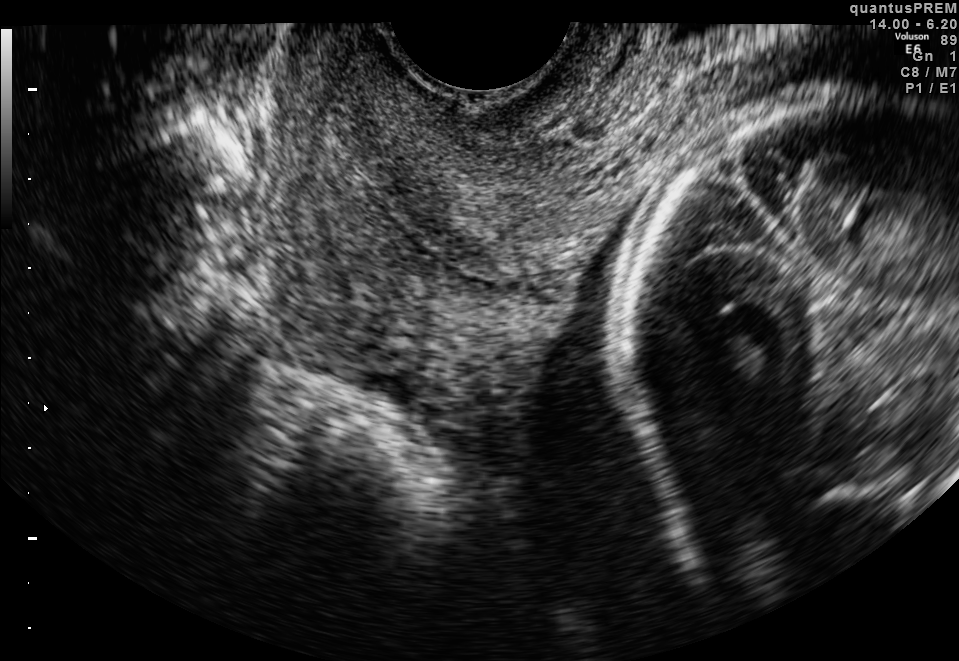
Which standard ultrasound plane is shown: fetal abdomen, fetal brain, fetal femur, fetal thorax, maternal cervix, or other? If it's fetal brain and one of the three standard brain planes (trans-thalamic, trans-cerebellum, trans-ventricular), name which.

Maternal cervix